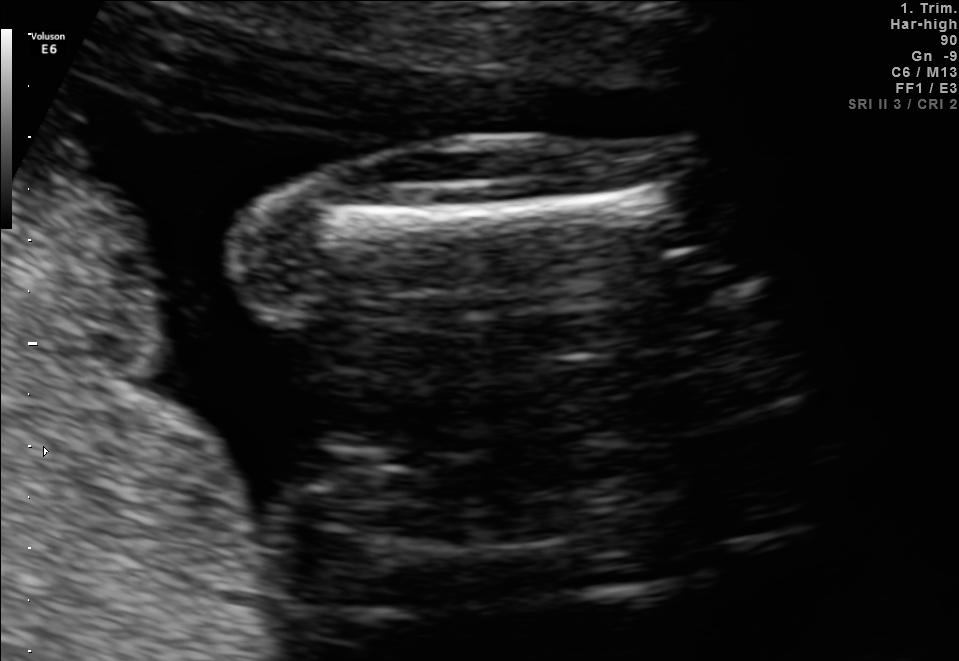
This is a 2D ultrasound frame. Does it show fetal abdomen, fetal brain, fetal femur, fetal thorax, maternal cervix, or other? If it's fetal brain and one of the three standard brain planes (trans-thalamic, trans-cerebellum, trans-ventricular), name which.

Fetal femur